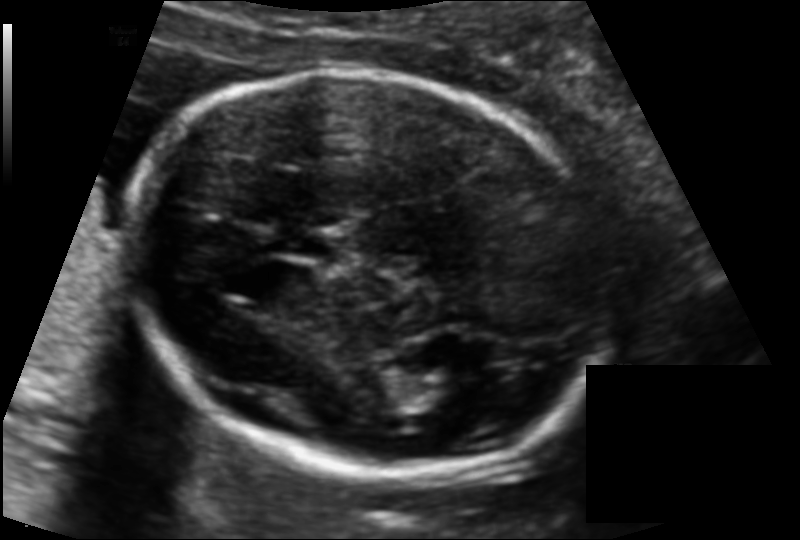
Measure the fetal head circumference shown in this ultrasound image. Image width: 93.1 mm.

Head circumference: 170.1 mm.